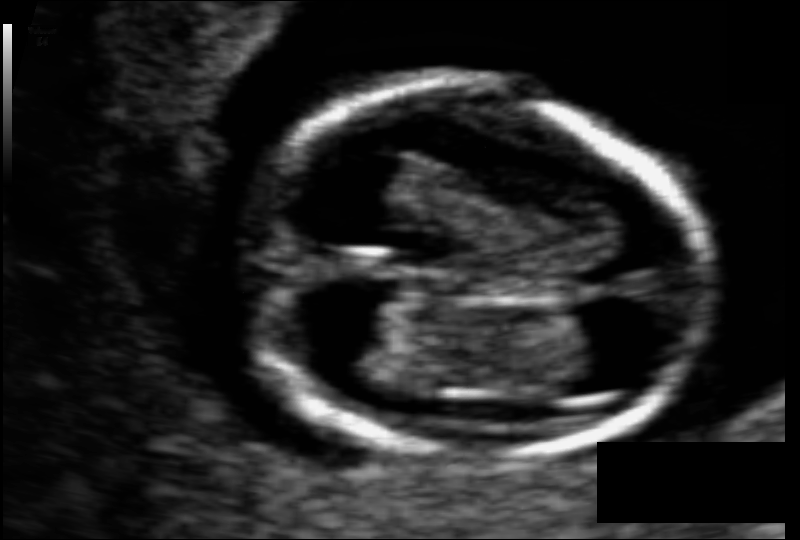
Estimate the fetal head circumference from this 2D ultrasound. Image width: 50.4 mm.

Head circumference: 84.4 mm.